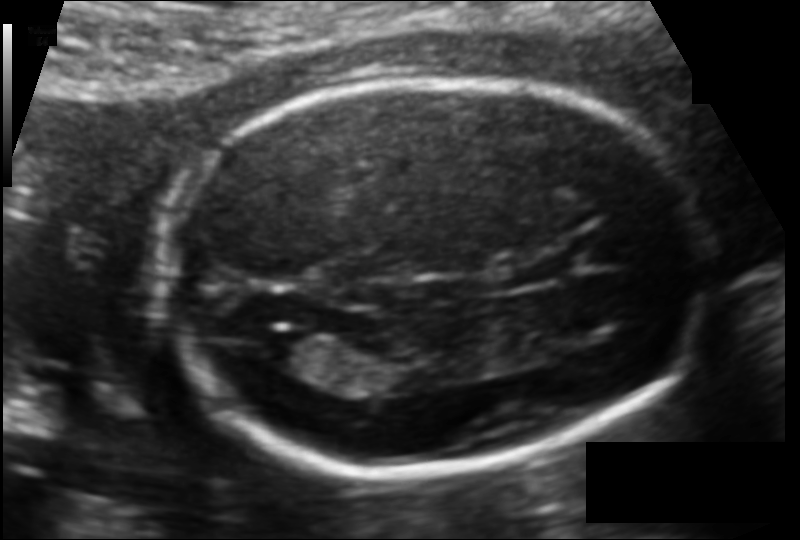
Fetal head ultrasound. Image width: 87.1 mm. Where is the lateral ventricle?

Lateral ventricle bounding box: [254,331,324,367]